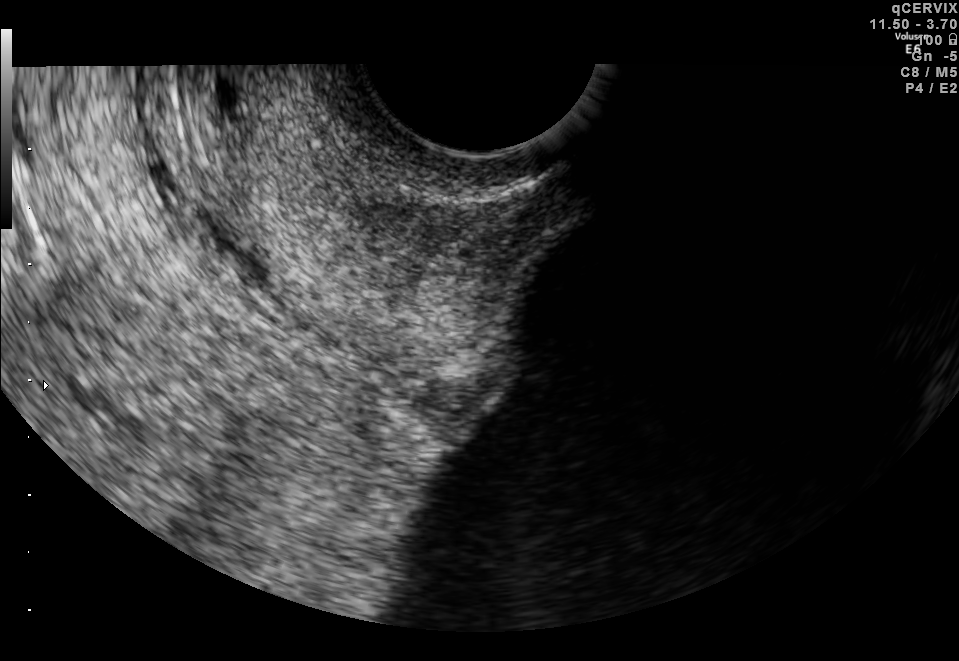
Identify the standard plane in this ultrasound image: fetal abdomen, fetal brain, fetal femur, fetal thorax, maternal cervix, or other. If it's fetal brain and one of the three standard brain planes (trans-thalamic, trans-cerebellum, trans-ventricular), name which.

Maternal cervix